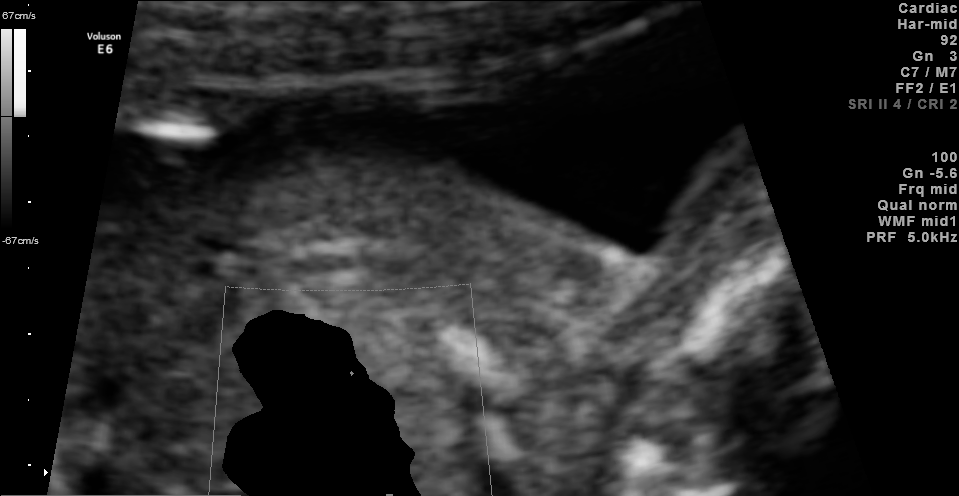
Classify this ultrasound image as one of these — fetal abdomen, fetal brain, fetal femur, fetal thorax, maternal cervix, or other. If it's fetal brain and one of the three standard brain planes (trans-thalamic, trans-cerebellum, trans-ventricular), name which.

Other